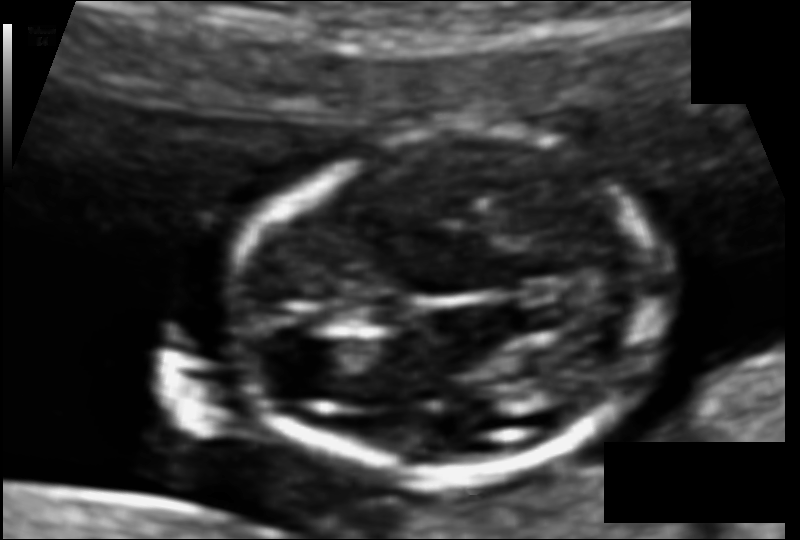
Fetal head ultrasound. Image width: 60.3 mm. Where is the fetal head?

Head bounding box: [232,132,665,473]